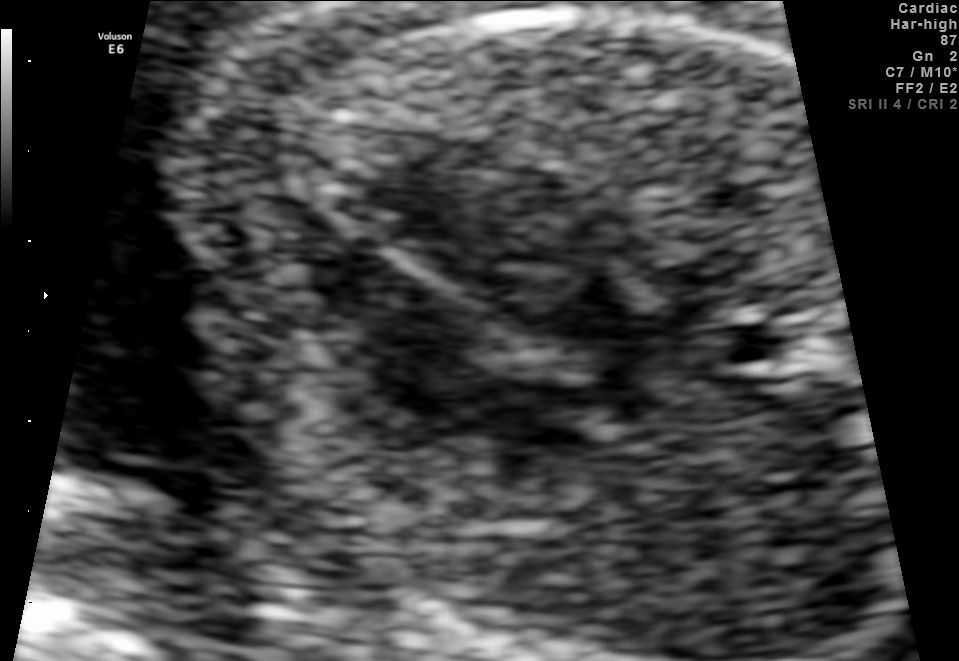
Which standard ultrasound plane is shown: fetal abdomen, fetal brain, fetal femur, fetal thorax, maternal cervix, or other? If it's fetal brain and one of the three standard brain planes (trans-thalamic, trans-cerebellum, trans-ventricular), name which.

Fetal thorax